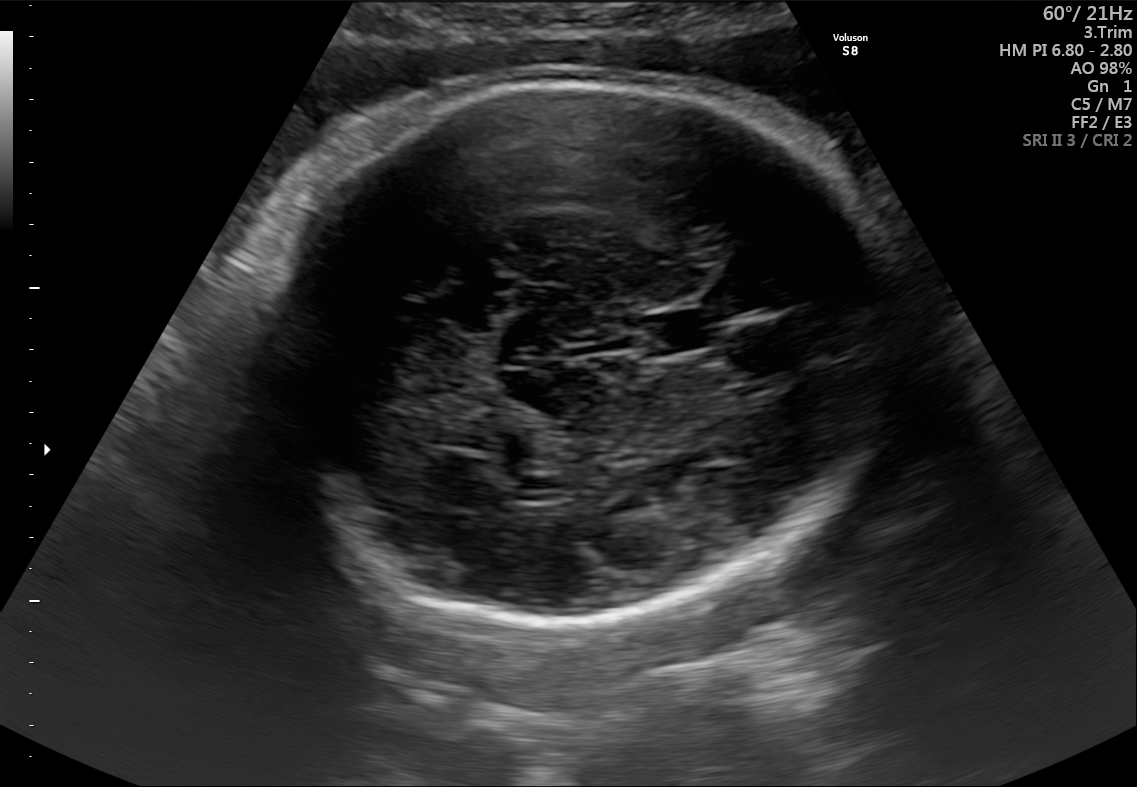
Fetal brain, trans-thalamic plane. Locate the fetal head.

Head: [263,75,916,614]